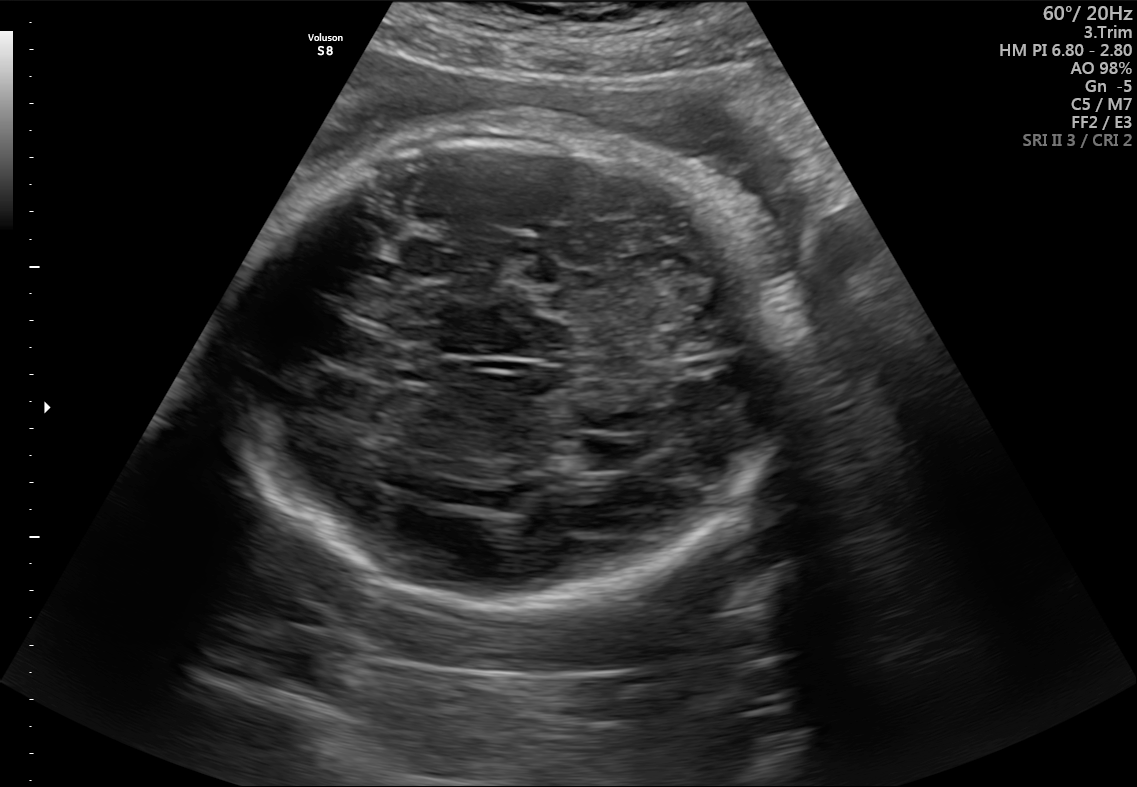
In this fetal brain, trans-thalamic plane, give bounding boxes for the head outline, cavum septum pellucidum (CSP), and lateral ventricle (LV), where visible.

Head: [221,130,798,605]
Lateral ventricle: [571,435,631,471]